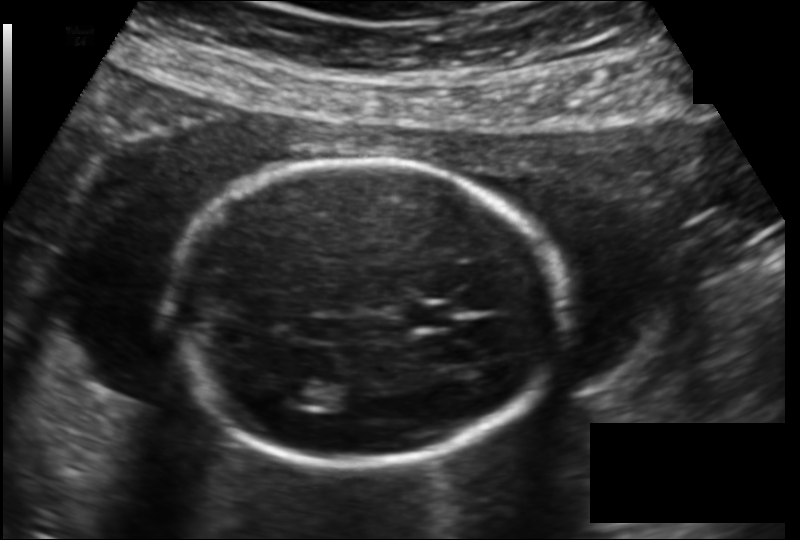
Fetal head ultrasound. Image width: 119.1 mm. Locate the fetal head.

Head: [173,162,561,462]